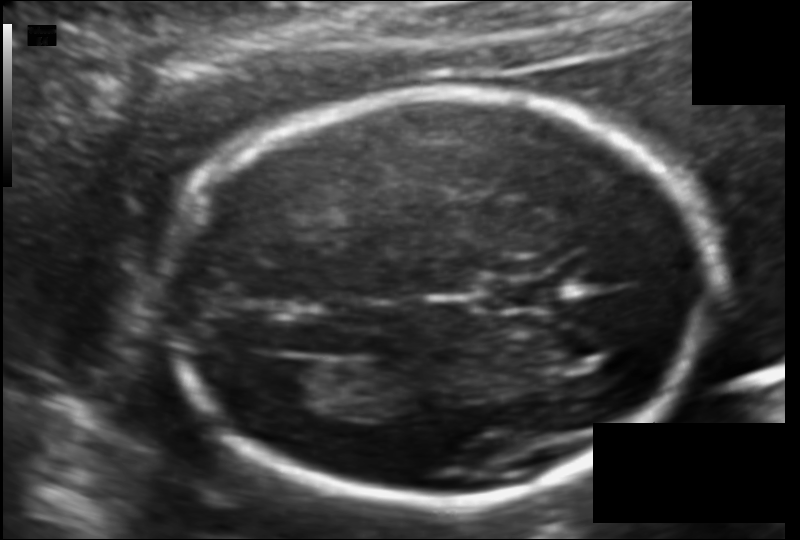
Fetal head ultrasound. Image width: 88.5 mm. Give [x1,y1,x2,y2] bounding boxes for each visible structure among: fetal head, CSP, LV.

Head: [168,91,712,501]
CSP: [482,278,553,310]
Lateral ventricle: [248,354,335,406]